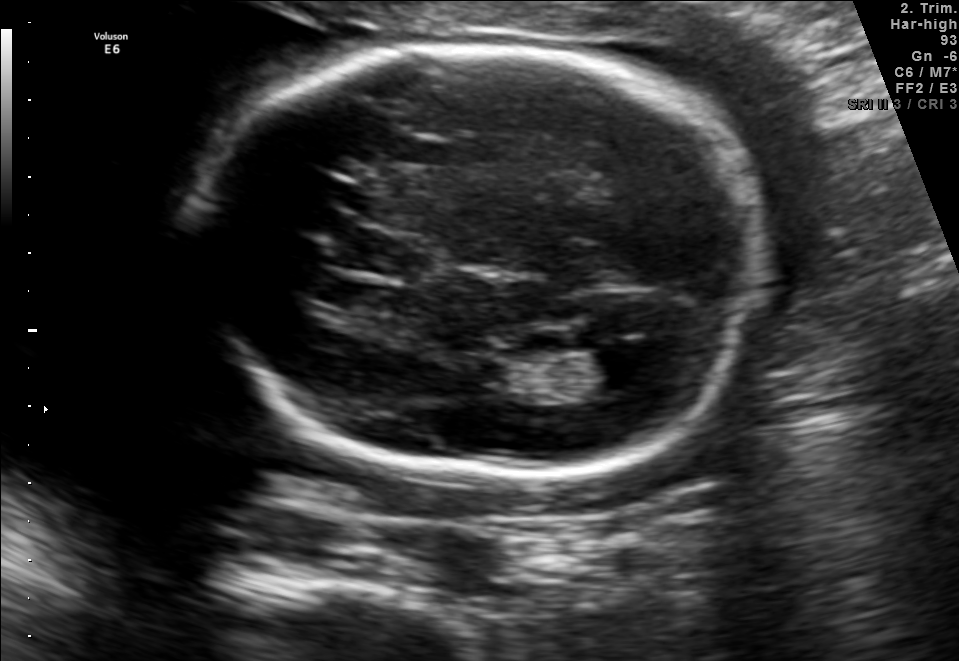
Fetal brain, trans-ventricular plane. Locate the fetal head and, if visible, the cavum septum pellucidum (CSP) and lateral ventricle (LV). Give bounding boxes as [x1,y1,x2,y2].

Head: [184,34,781,487]
CSP: [317,222,434,284]
Lateral ventricle: [576,344,664,400]